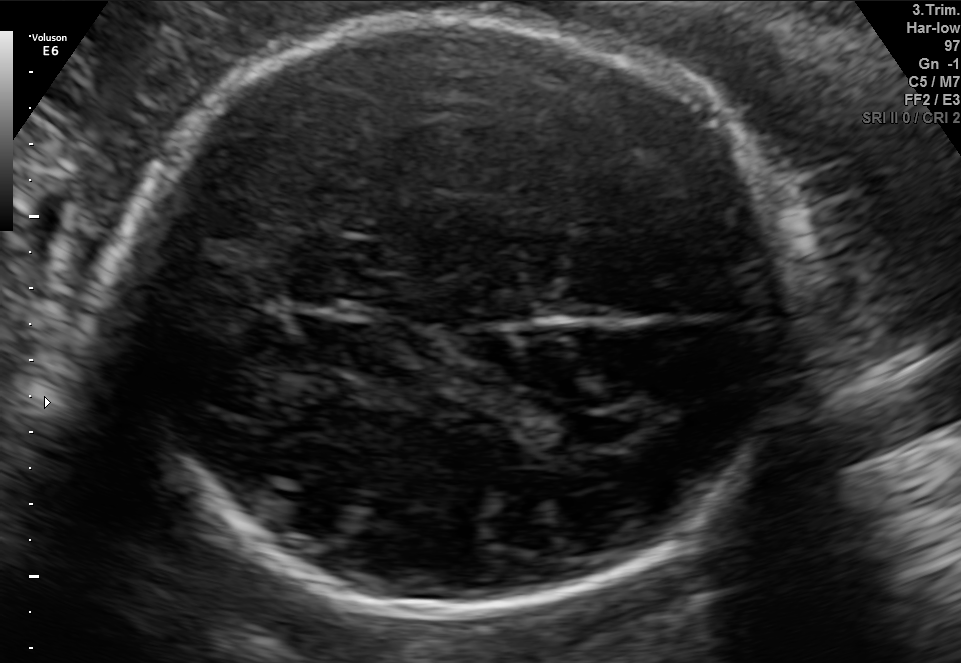
In this fetal brain, trans-thalamic plane, give the bounding box of the fetal head.

[131,14,800,627]